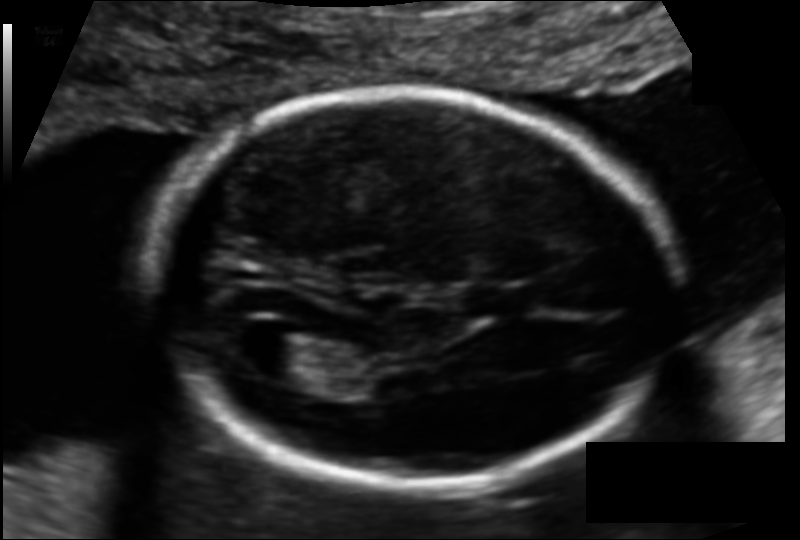
Fetal head ultrasound. Image width: 91.1 mm. Locate the lateral ventricle.

Lateral ventricle: [239,325,330,387]